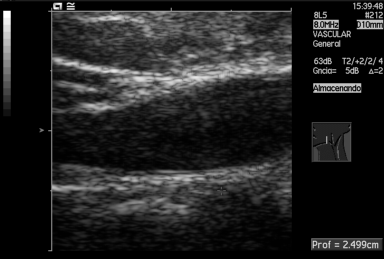
Identify the standard plane in this ultrasound image: fetal abdomen, fetal brain, fetal femur, fetal thorax, maternal cervix, or other. If it's fetal brain and one of the three standard brain planes (trans-thalamic, trans-cerebellum, trans-ventricular), name which.

Other